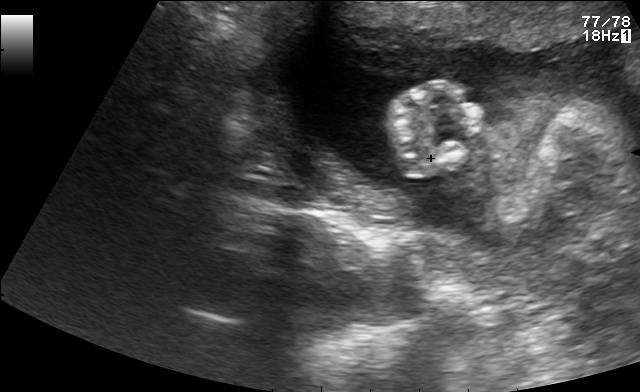
This is a 2D ultrasound frame. Does it show fetal abdomen, fetal brain, fetal femur, fetal thorax, maternal cervix, or other? If it's fetal brain and one of the three standard brain planes (trans-thalamic, trans-cerebellum, trans-ventricular), name which.

Other